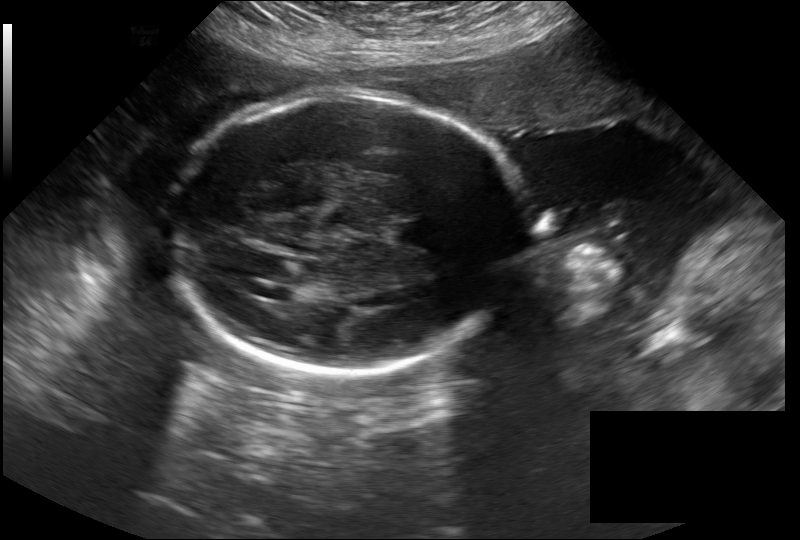
Estimate the fetal head circumference from this 2D ultrasound.

Head circumference: 288.0 mm (image width 223.0 mm).